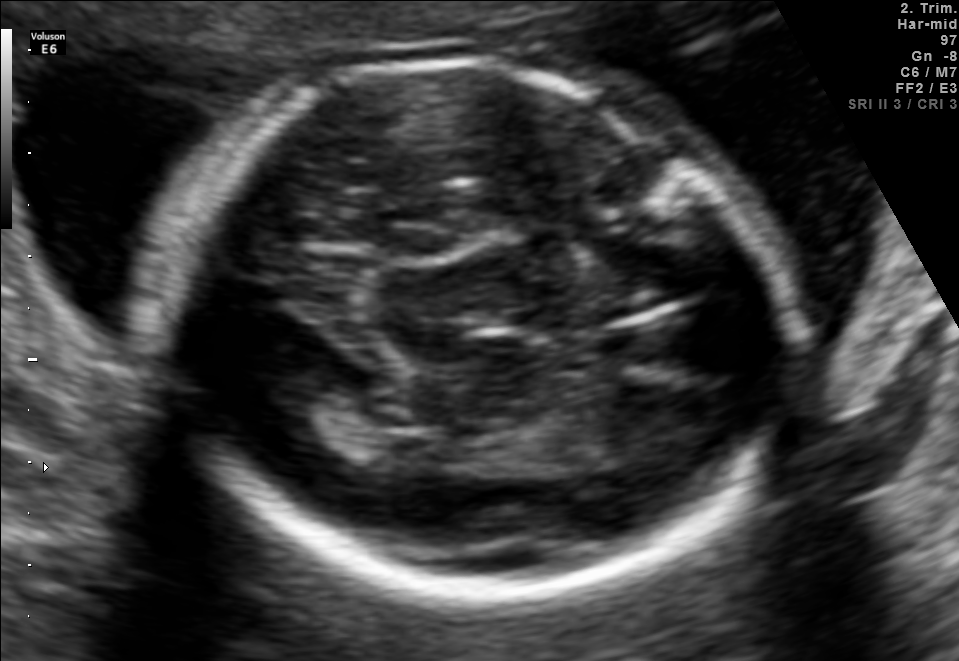
Fetal brain, trans-thalamic plane. Give [x1,y1,x2,y2] bounding boxes for each visible structure among: fetal head, CSP, LV.

Head: [158,64,795,599]